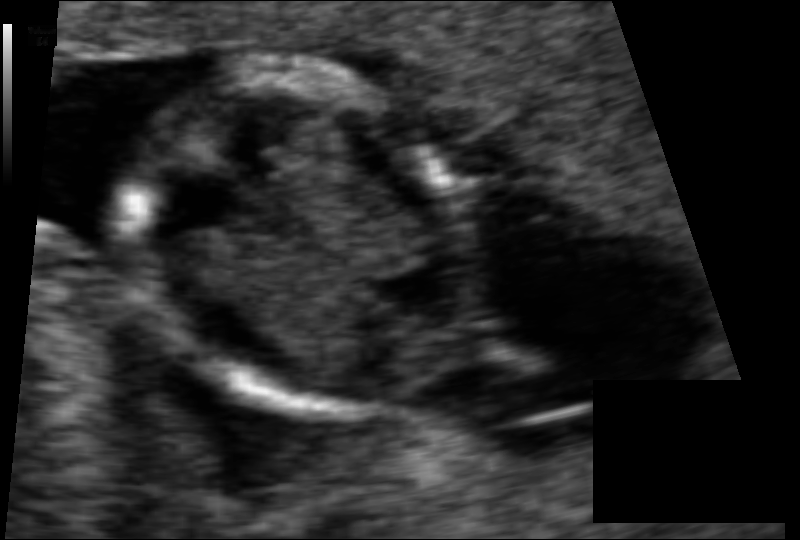
Fetal head ultrasound. Image width: 52.2 mm. Where is the fetal head?

Head bounding box: [126,72,481,421]